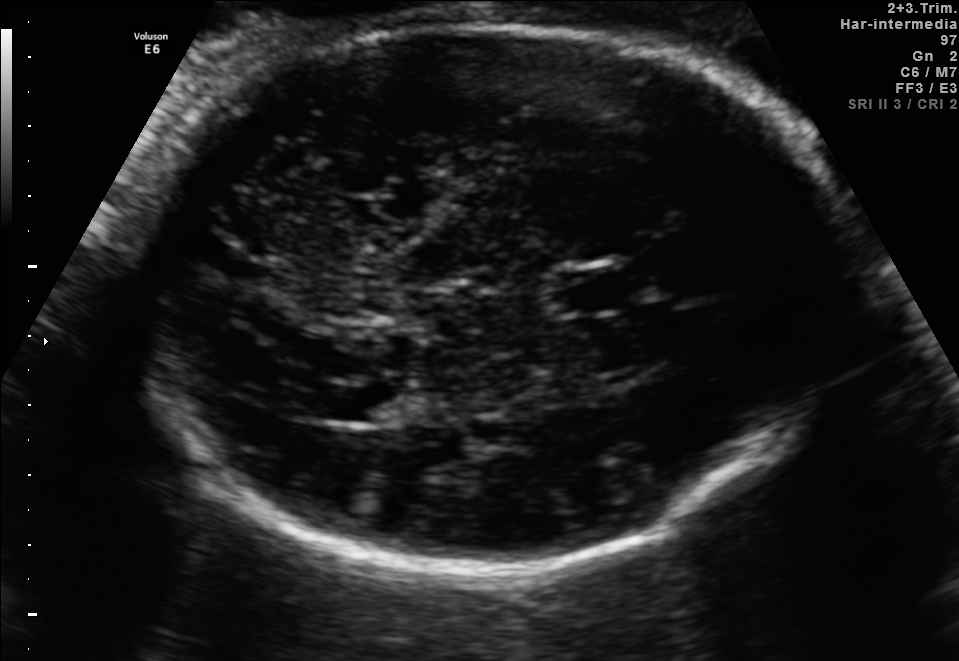
Fetal brain, trans-thalamic plane. Locate the lateral ventricle.

Lateral ventricle: [305,383,391,424]